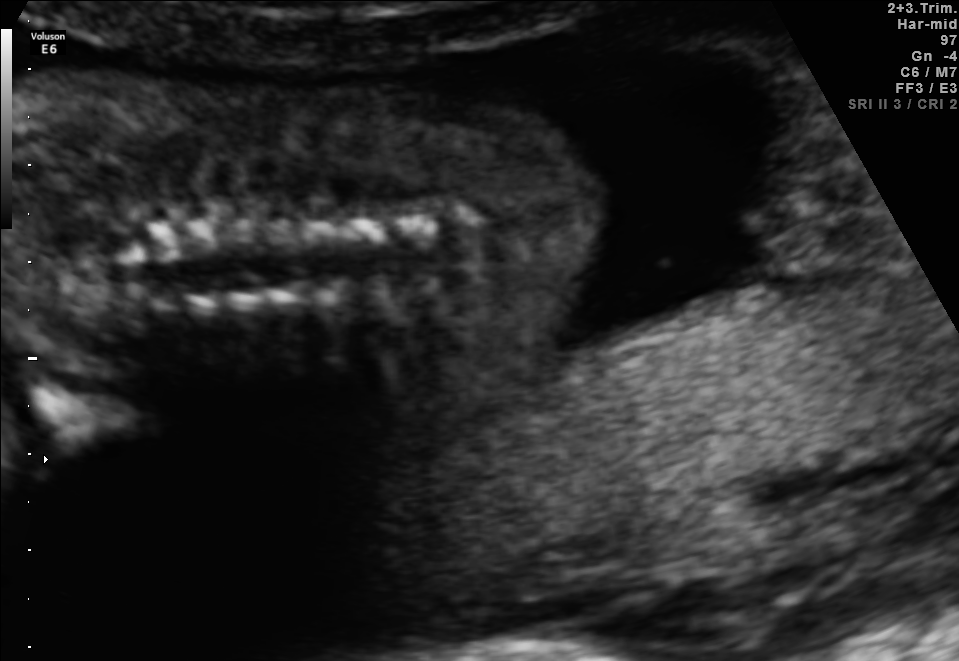
This is a 2D ultrasound frame. Does it show fetal abdomen, fetal brain, fetal femur, fetal thorax, maternal cervix, or other? If it's fetal brain and one of the three standard brain planes (trans-thalamic, trans-cerebellum, trans-ventricular), name which.

Other